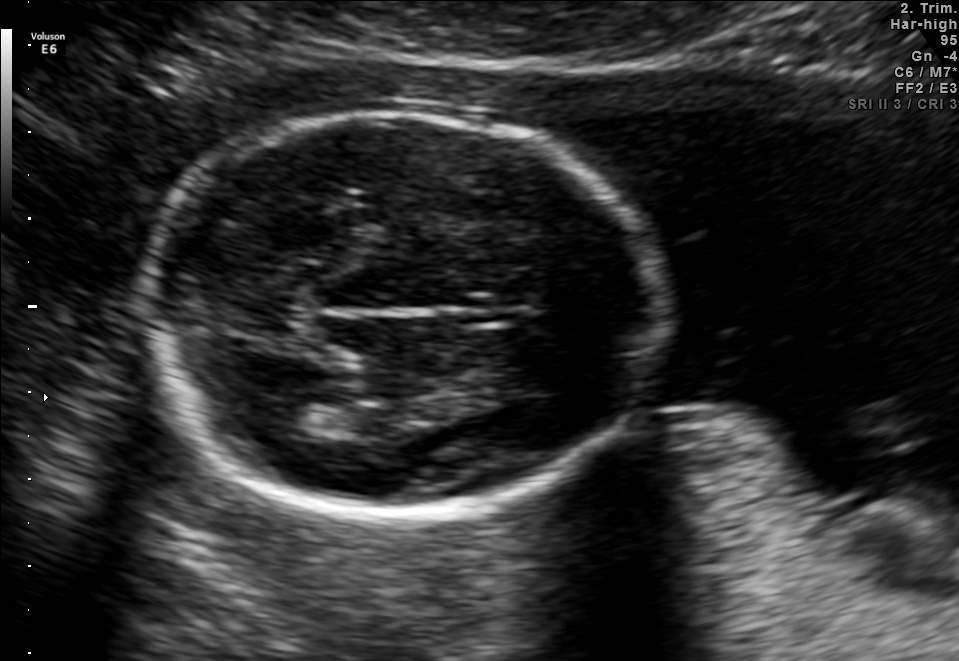
In this fetal brain, trans-thalamic plane, give the bounding box of the lateral ventricle.

[261,396,319,439]